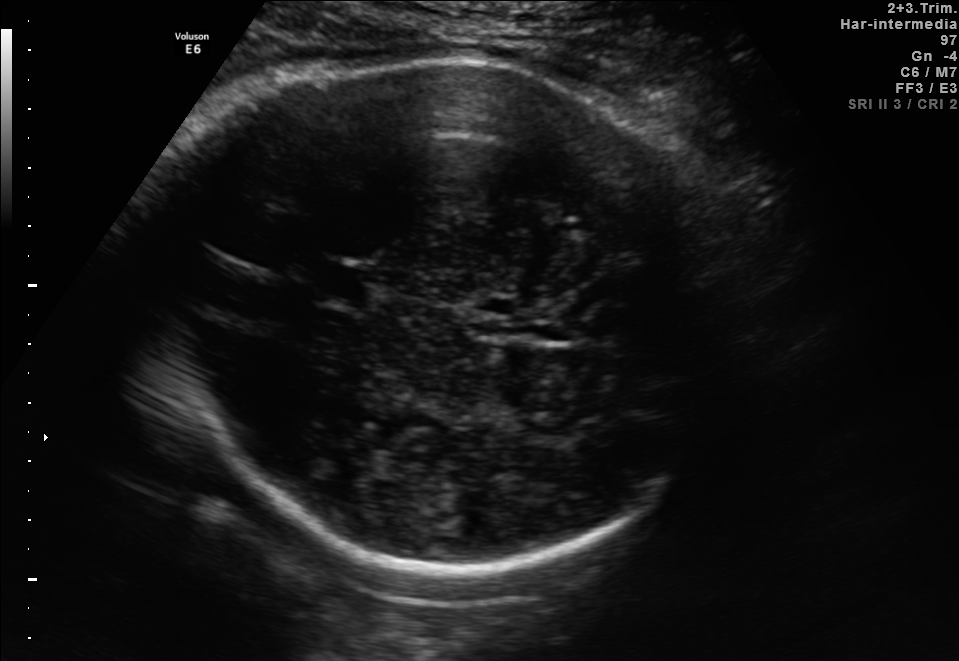
In this fetal brain, trans-thalamic plane, give the bounding box of the cavum septum pellucidum.

[304,256,375,306]